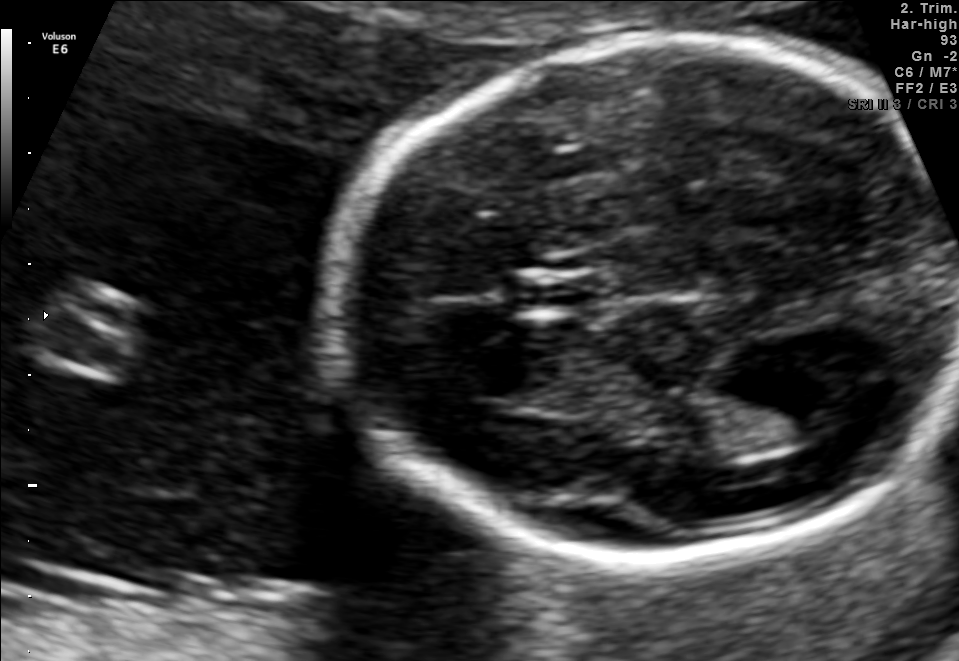
Fetal brain, trans-thalamic plane. Locate the fetal head.

Head: [334,34,951,557]